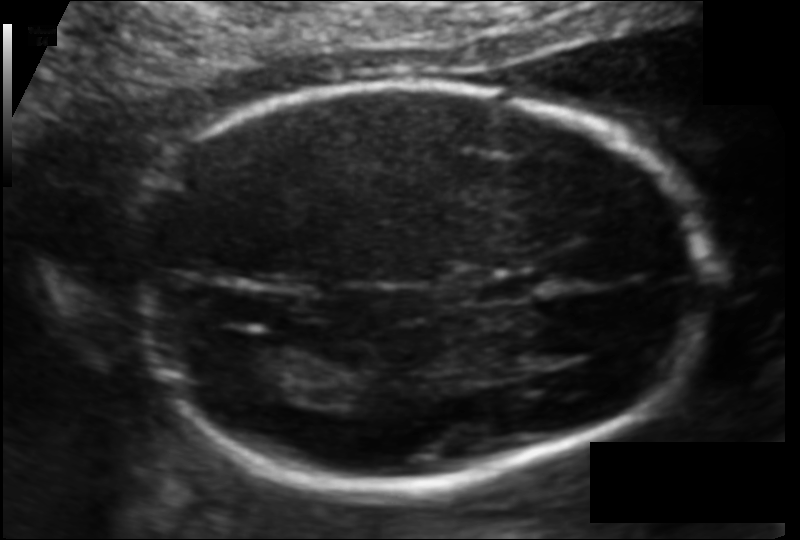
Fetal head ultrasound. Image width: 87.4 mm. Locate the fetal head and, if visible, the cavum septum pellucidum (CSP) and lateral ventricle (LV). Give bounding boxes as [x1,y1,x2,y2].

Head: [123,82,705,486]
CSP: [477,268,547,307]
Lateral ventricle: [207,336,308,408]